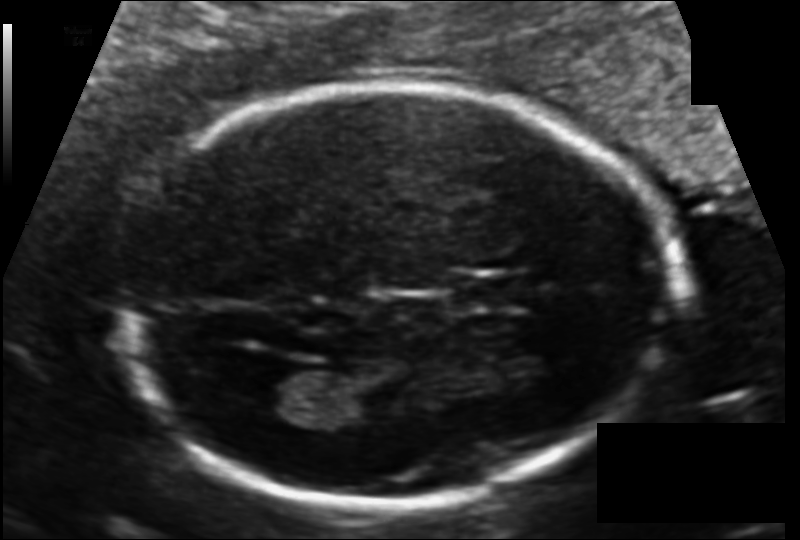
What is the fetal head circumference? Image width is 90.0 mm.

176.3 mm